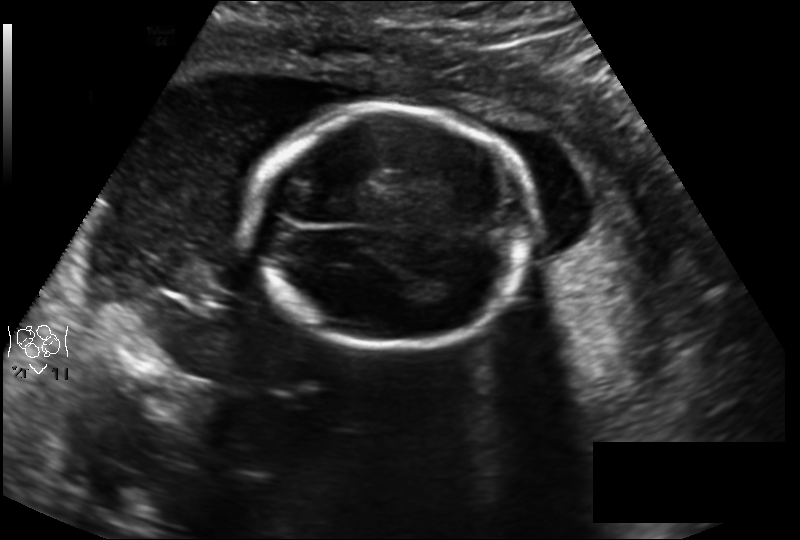
Estimate the fetal head circumference from this 2D ultrasound. Image width: 155.0 mm.

Head circumference: 165.8 mm.